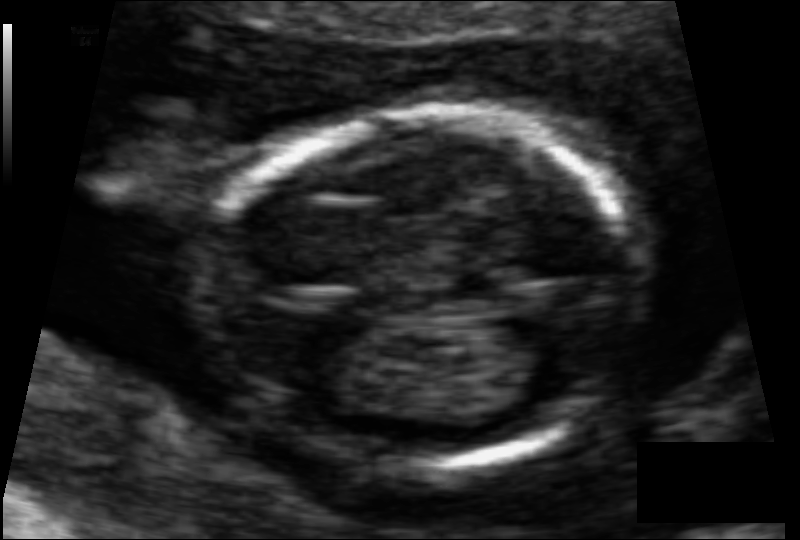
From this fetal ultrasound, estimate the head circumference (image width 52.3 mm).

Head circumference: 84.1 mm.